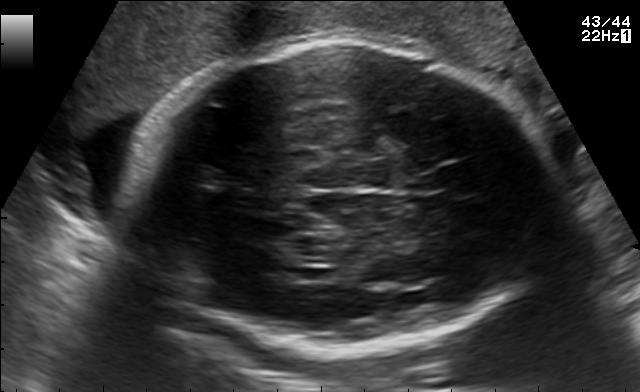
In this fetal brain, trans-thalamic plane, give bounding boxes for the head outline, cavum septum pellucidum (CSP), and lateral ventricle (LV), where visible.

Head: [131,43,552,357]